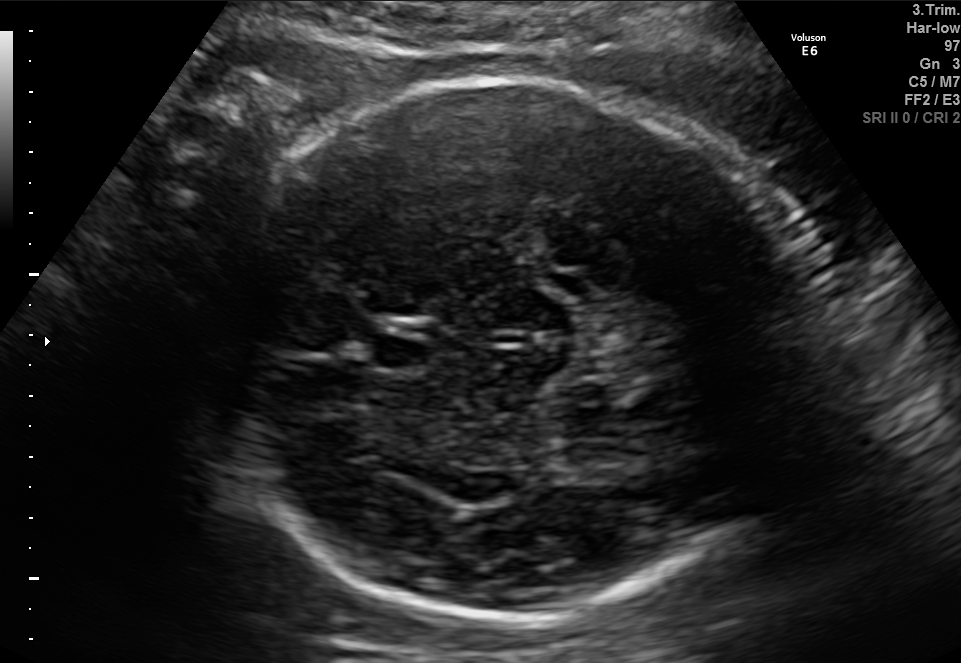
Fetal brain, trans-thalamic plane. Locate the fetal head.

Head: [192,76,809,619]